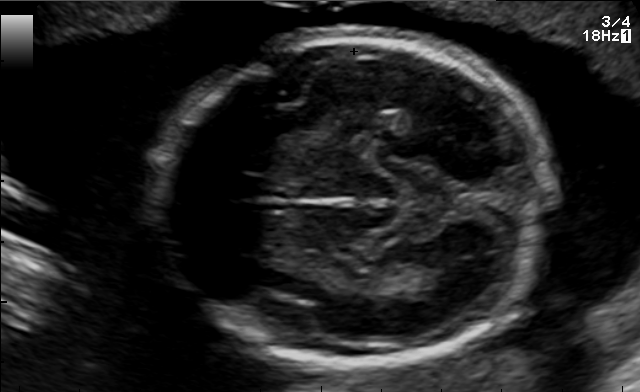
Fetal brain, trans-thalamic plane. Locate the fetal head and, if visible, the cavum septum pellucidum (CSP) and lateral ventricle (LV). Give bounding boxes as [x1,y1,x2,y2].

Head: [155,37,545,365]